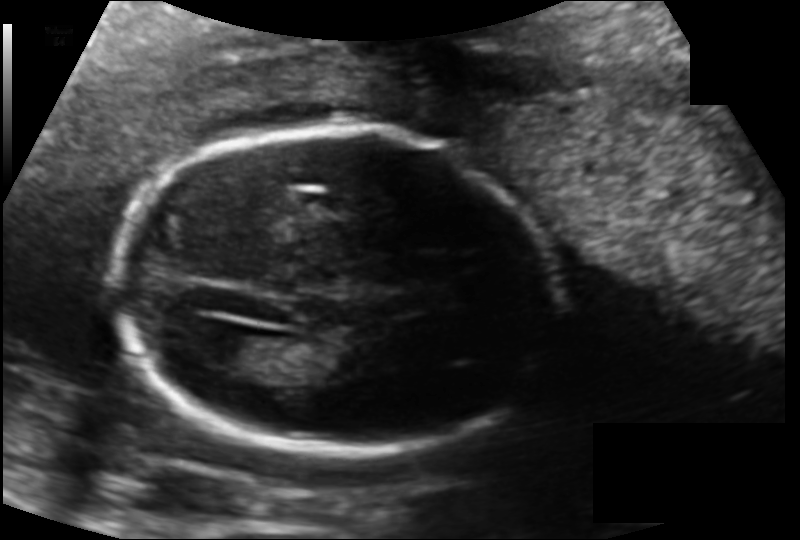
Fetal head ultrasound. Image width: 107.0 mm. Where is the fetal head?

Head bounding box: [115,127,556,453]